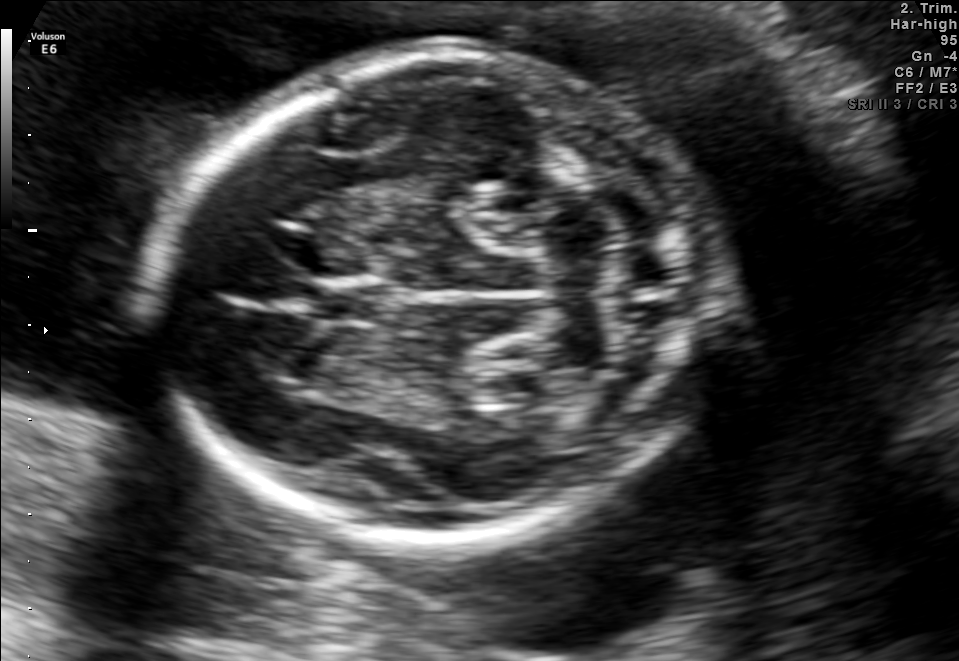
Fetal brain, trans-cerebellum plane. Locate the fetal head and, if visible, the cavum septum pellucidum (CSP) and lateral ventricle (LV). Give bounding boxes as [x1,y1,x2,y2].

Head: [154,51,715,538]
CSP: [309,281,384,324]